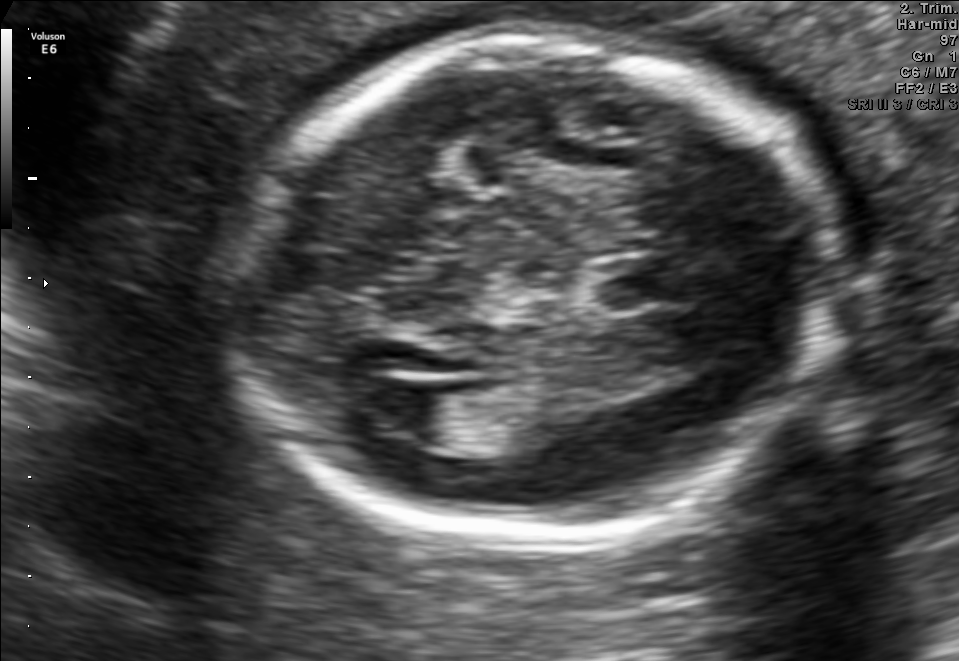
This is a 2D ultrasound frame. Does it show fetal abdomen, fetal brain, fetal femur, fetal thorax, maternal cervix, or other? If it's fetal brain and one of the three standard brain planes (trans-thalamic, trans-cerebellum, trans-ventricular), name which.

Fetal brain (trans-ventricular plane)